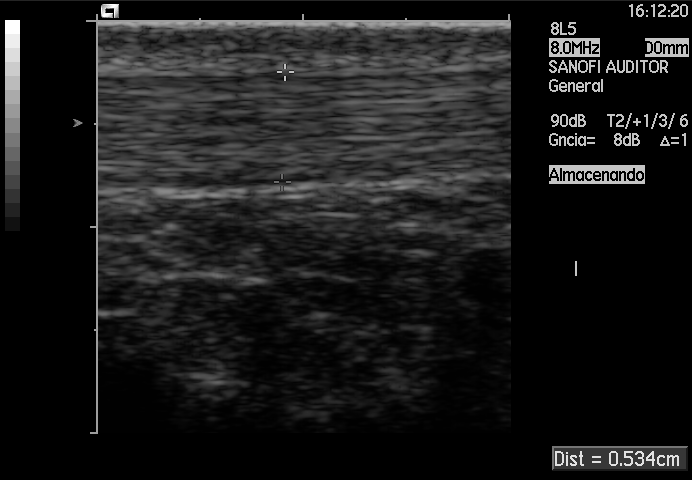
This is a 2D ultrasound frame. Does it show fetal abdomen, fetal brain, fetal femur, fetal thorax, maternal cervix, or other? If it's fetal brain and one of the three standard brain planes (trans-thalamic, trans-cerebellum, trans-ventricular), name which.

Other